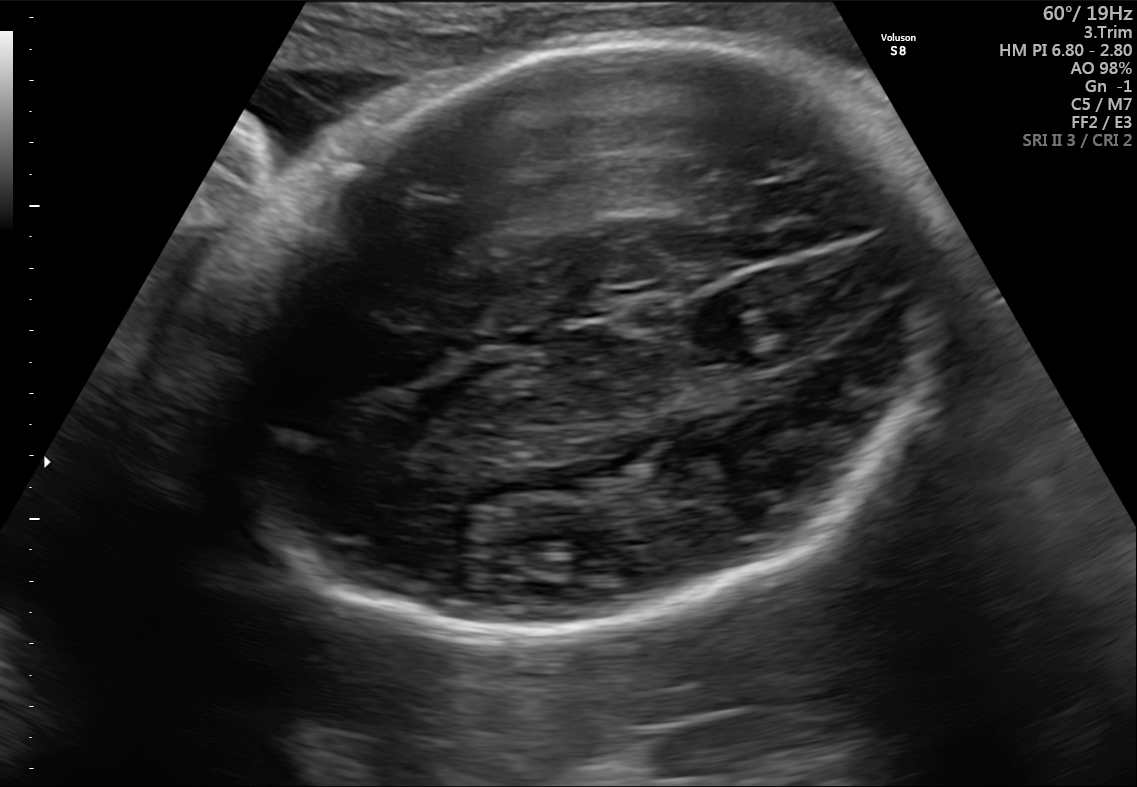
Fetal brain, trans-thalamic plane. Locate the fetal head and, if visible, the cavum septum pellucidum (CSP) and lateral ventricle (LV). Give bounding boxes as [x1,y1,x2,y2].

Head: [210,42,967,641]